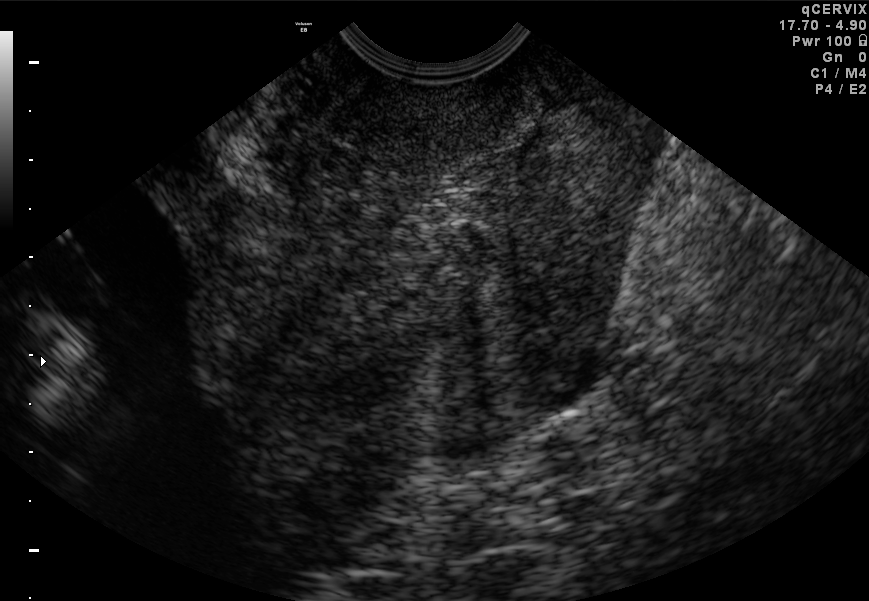
Identify the standard plane in this ultrasound image: fetal abdomen, fetal brain, fetal femur, fetal thorax, maternal cervix, or other. If it's fetal brain and one of the three standard brain planes (trans-thalamic, trans-cerebellum, trans-ventricular), name which.

Maternal cervix